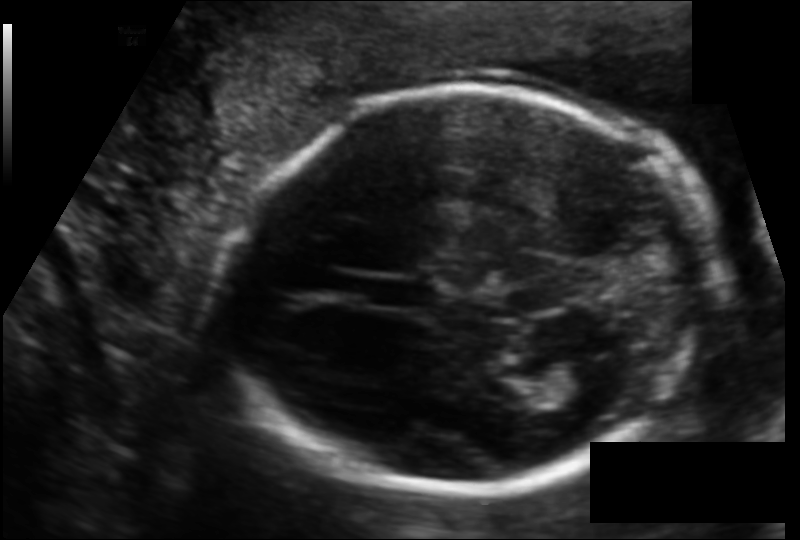
Fetal head ultrasound. Image width: 95.3 mm. Where is the fetal head?

Head bounding box: [232,83,717,491]